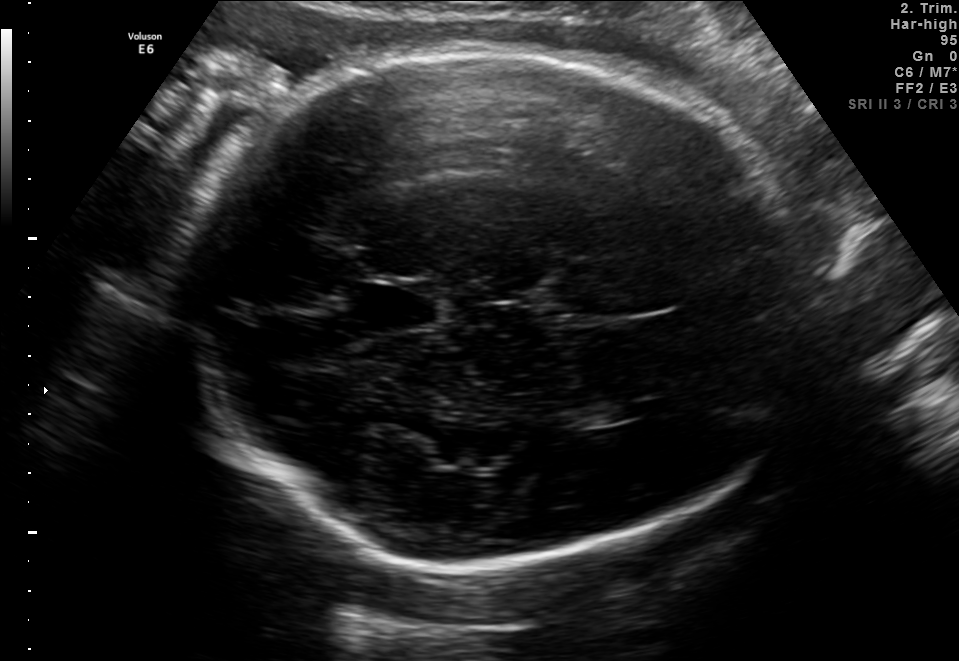
In this fetal brain, trans-thalamic plane, give the bounding box of the cavum septum pellucidum.

[359,289,437,326]